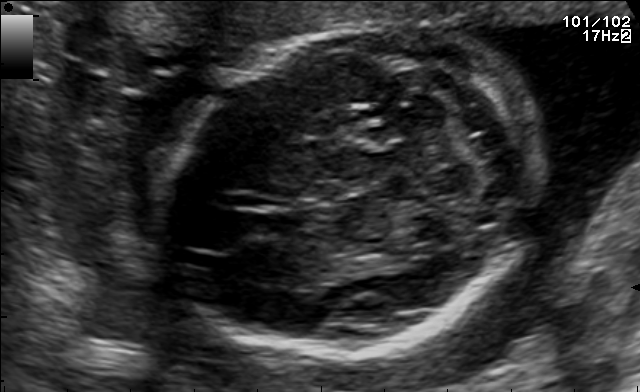
In this fetal brain, trans-cerebellum plane, give bounding boxes for the head outline, cavum septum pellucidum (CSP), and lateral ventricle (LV), where visible.

Head: [168,27,532,354]